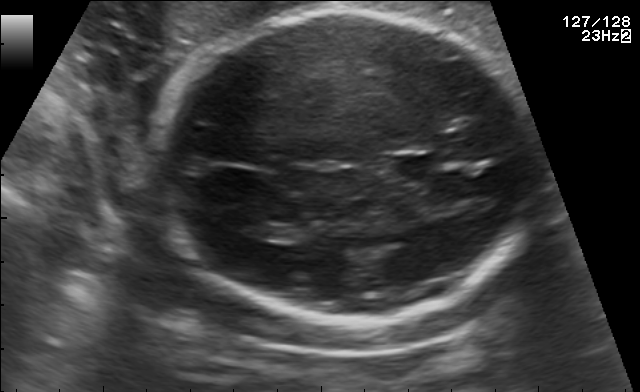
Which standard ultrasound plane is shown: fetal abdomen, fetal brain, fetal femur, fetal thorax, maternal cervix, or other? If it's fetal brain and one of the three standard brain planes (trans-thalamic, trans-cerebellum, trans-ventricular), name which.

Fetal brain (trans-thalamic plane)